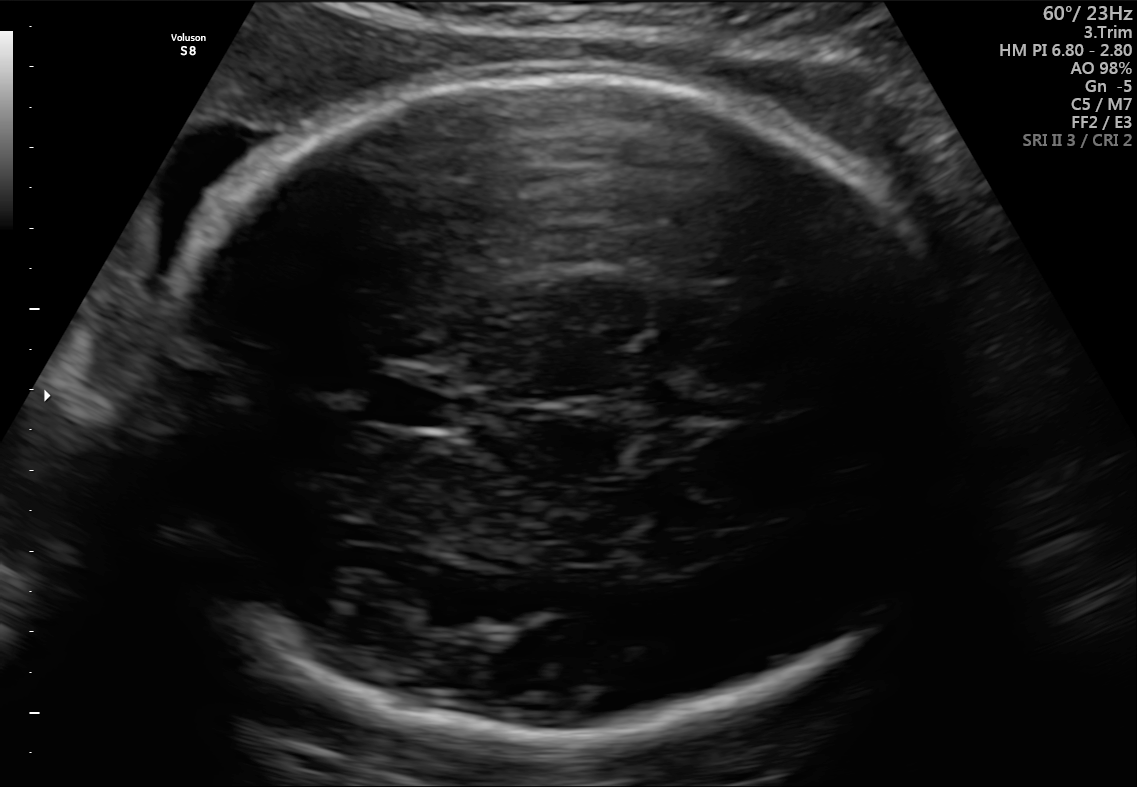
Classify this ultrasound image as one of these — fetal abdomen, fetal brain, fetal femur, fetal thorax, maternal cervix, or other. If it's fetal brain and one of the three standard brain planes (trans-thalamic, trans-cerebellum, trans-ventricular), name which.

Fetal brain (trans-thalamic plane)